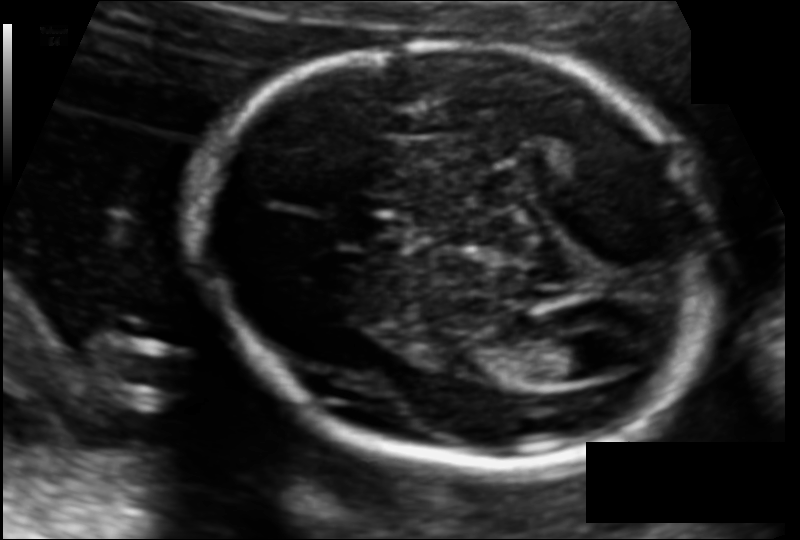
From this fetal ultrasound, estimate the head circumference (image width 87.7 mm).

Head circumference: 167.8 mm.